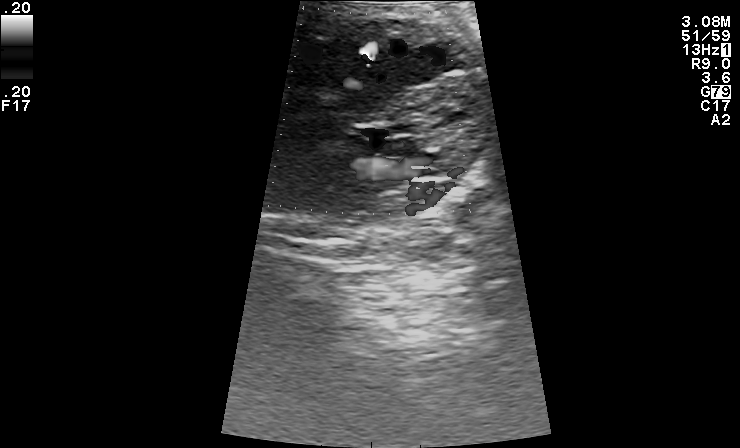
Which standard ultrasound plane is shown: fetal abdomen, fetal brain, fetal femur, fetal thorax, maternal cervix, or other? If it's fetal brain and one of the three standard brain planes (trans-thalamic, trans-cerebellum, trans-ventricular), name which.

Other